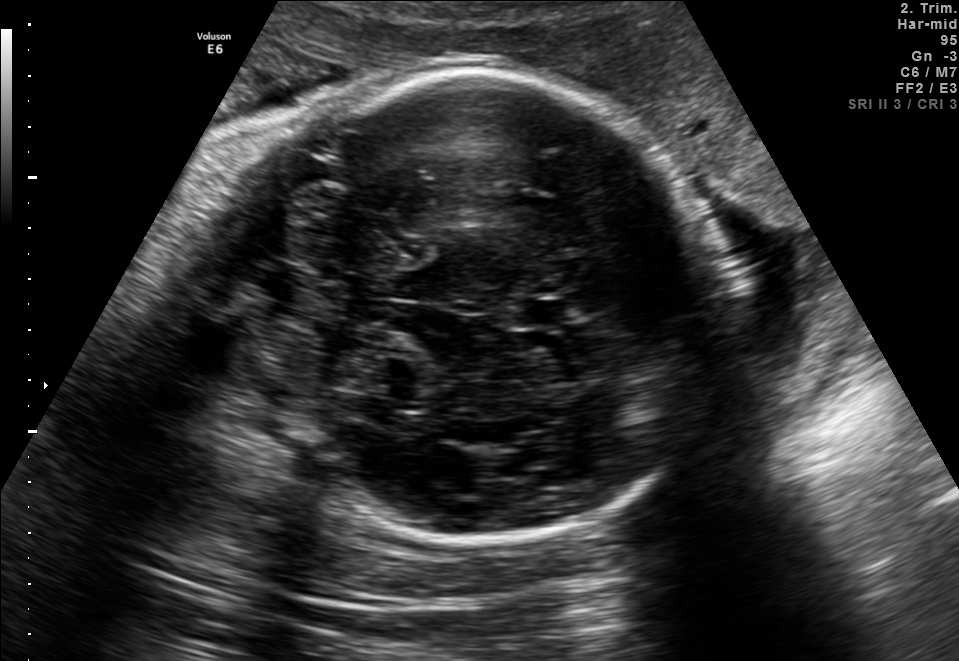
In this fetal brain, trans-cerebellum plane, give the bounding box of the cavum septum pellucidum.

[511,295,575,330]